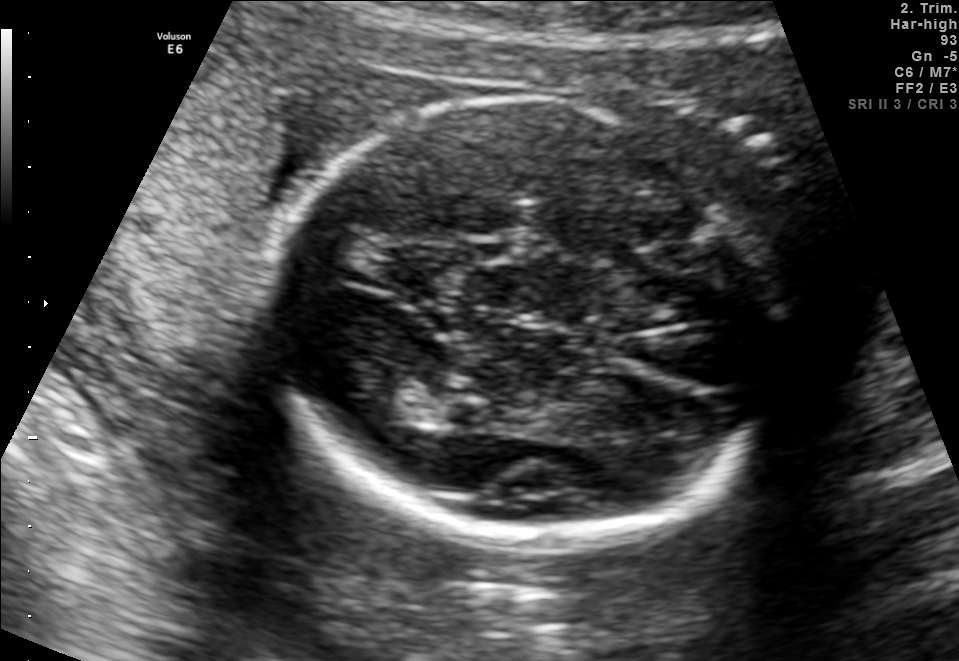
Fetal brain, trans-thalamic plane. Locate the lateral ventricle.

Lateral ventricle: [357,376,452,431]